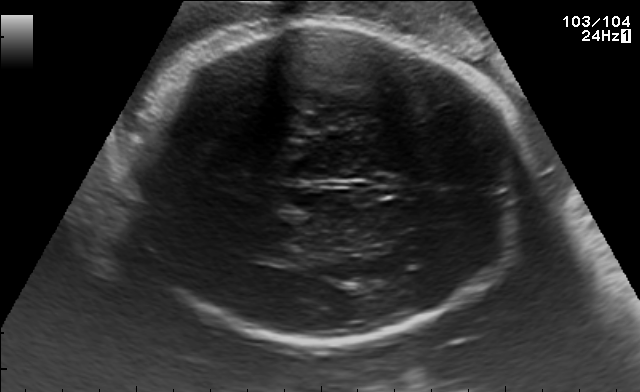
In this fetal brain, trans-thalamic plane, give the bounding box of the fetal head.

[125,24,530,342]